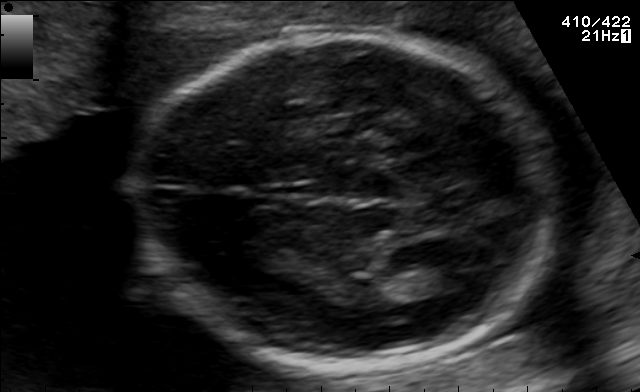
In this fetal brain, trans-thalamic plane, give bounding boxes for the head outline, cavum septum pellucidum (CSP), and lateral ventricle (LV), where visible.

Head: [130,34,559,366]
Lateral ventricle: [411,247,496,300]